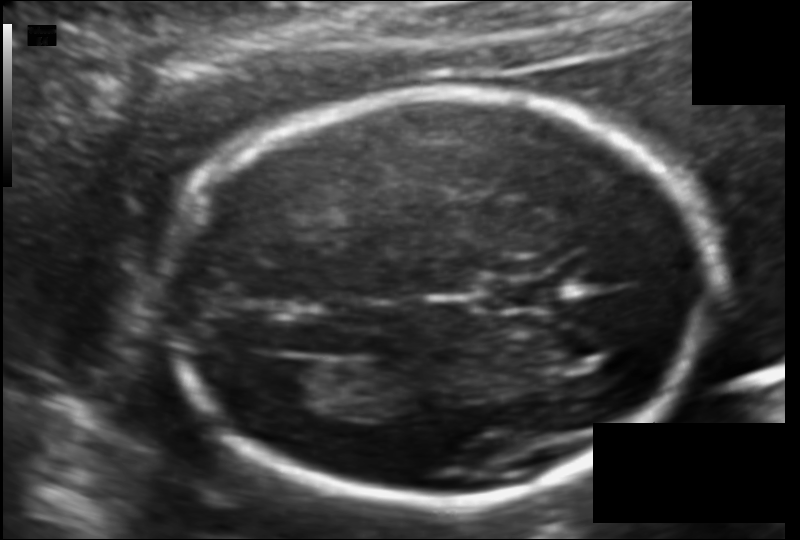
Fetal head ultrasound. Image width: 88.5 mm. Locate the fetal head and, if visible, the cavum septum pellucidum (CSP) and lateral ventricle (LV). Give bounding boxes as [x1,y1,x2,y2].

Head: [168,91,712,501]
CSP: [482,278,553,310]
Lateral ventricle: [248,354,335,406]